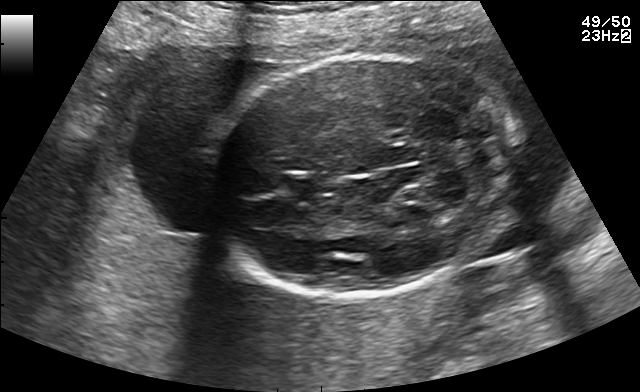
Fetal brain, trans-cerebellum plane. Locate the fetal head and, if visible, the cavum septum pellucidum (CSP) and lateral ventricle (LV). Give bounding boxes as [x1,y1,x2,y2].

Head: [208,53,517,295]
CSP: [286,172,336,197]